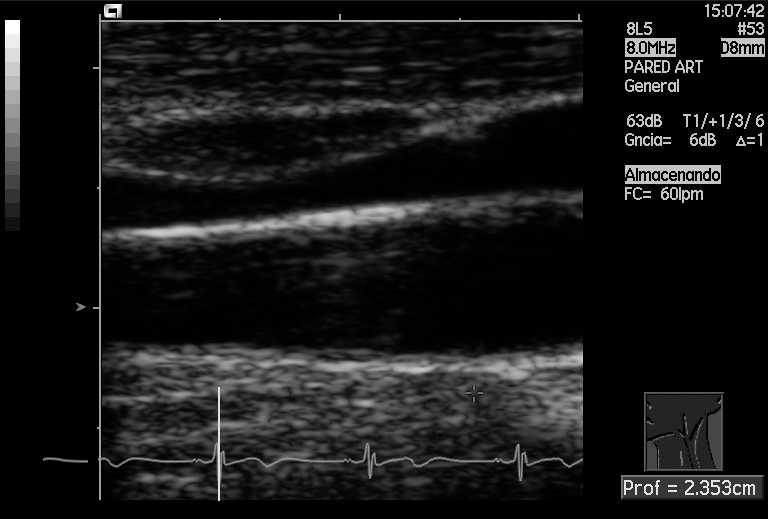
This is a 2D ultrasound frame. Does it show fetal abdomen, fetal brain, fetal femur, fetal thorax, maternal cervix, or other? If it's fetal brain and one of the three standard brain planes (trans-thalamic, trans-cerebellum, trans-ventricular), name which.

Other